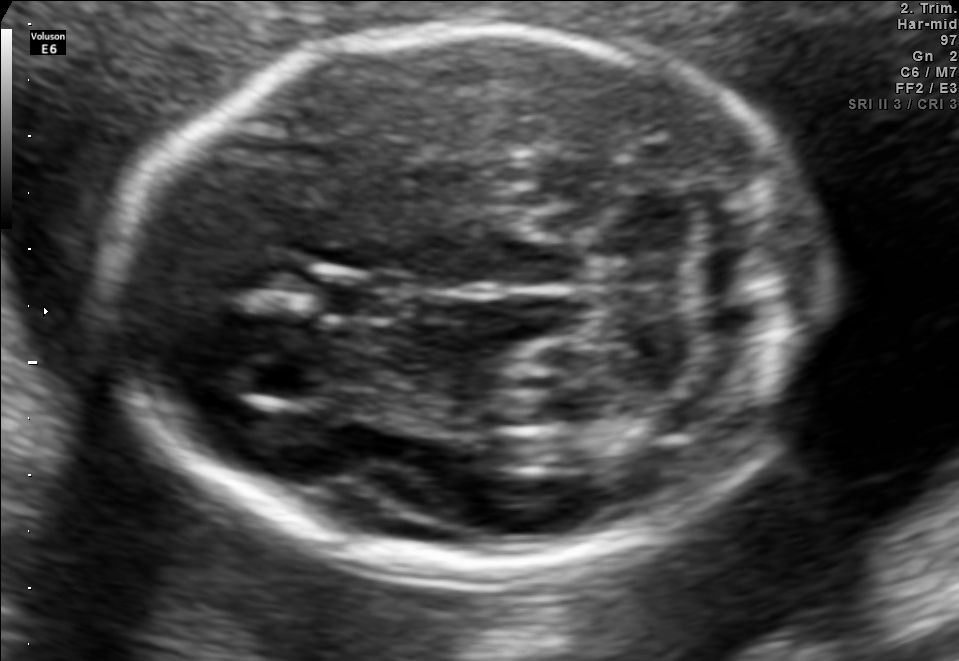
In this fetal brain, trans-cerebellum plane, give the bounding box of the fetal head.

[111,26,826,573]